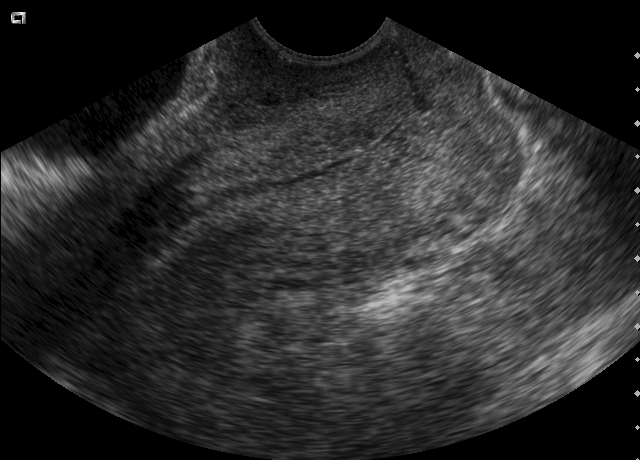
This is a 2D ultrasound frame. Does it show fetal abdomen, fetal brain, fetal femur, fetal thorax, maternal cervix, or other? If it's fetal brain and one of the three standard brain planes (trans-thalamic, trans-cerebellum, trans-ventricular), name which.

Maternal cervix